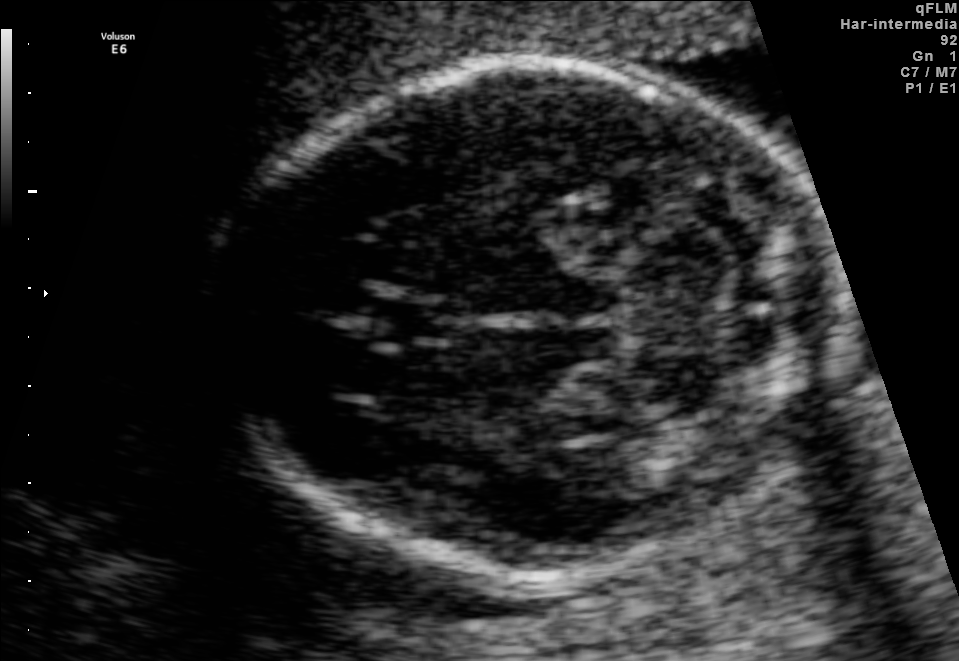
Identify the standard plane in this ultrasound image: fetal abdomen, fetal brain, fetal femur, fetal thorax, maternal cervix, or other. If it's fetal brain and one of the three standard brain planes (trans-thalamic, trans-cerebellum, trans-ventricular), name which.

Fetal brain (trans-cerebellum plane)